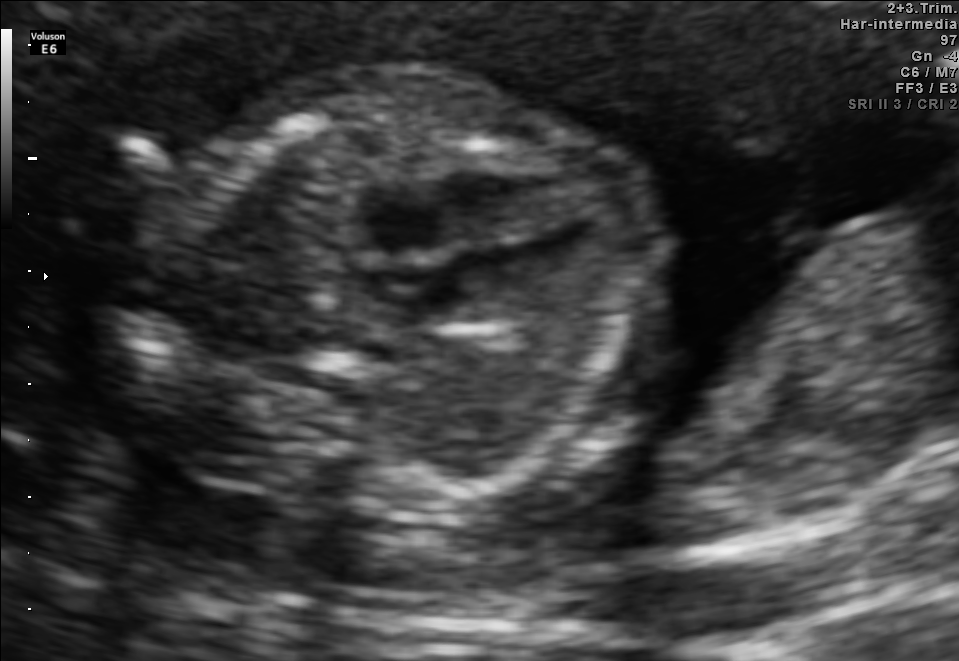
Classify this ultrasound image as one of these — fetal abdomen, fetal brain, fetal femur, fetal thorax, maternal cervix, or other. If it's fetal brain and one of the three standard brain planes (trans-thalamic, trans-cerebellum, trans-ventricular), name which.

Fetal thorax